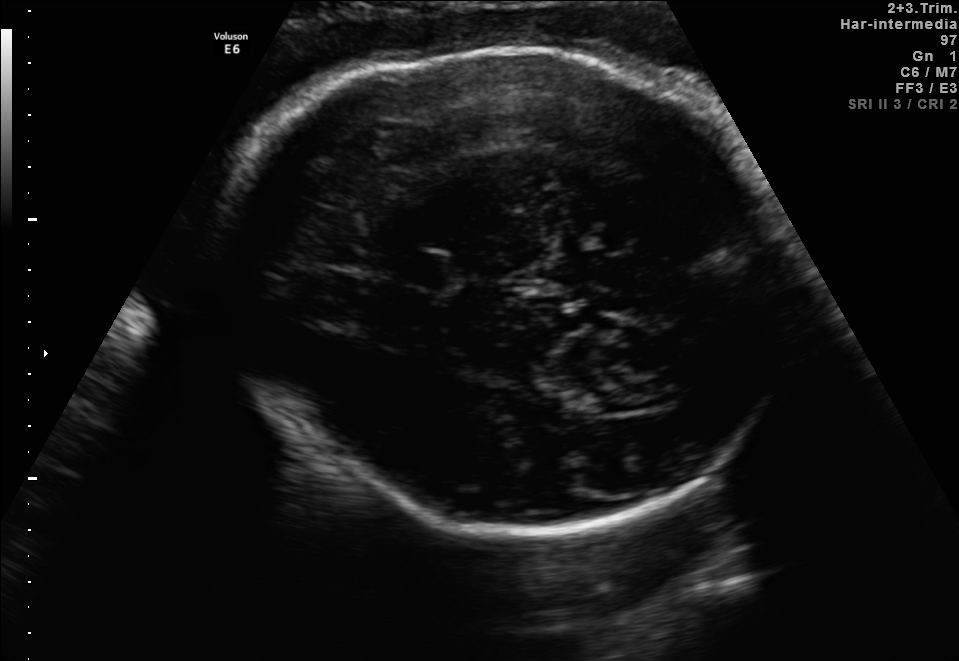
Fetal brain, trans-thalamic plane. Locate the fetal head.

Head: [206,46,807,531]